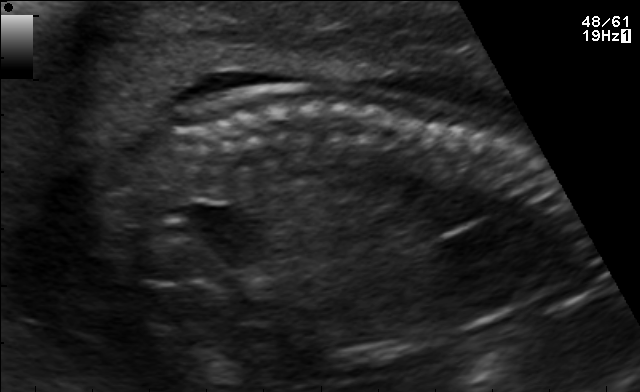
Identify the standard plane in this ultrasound image: fetal abdomen, fetal brain, fetal femur, fetal thorax, maternal cervix, or other. If it's fetal brain and one of the three standard brain planes (trans-thalamic, trans-cerebellum, trans-ventricular), name which.

Other